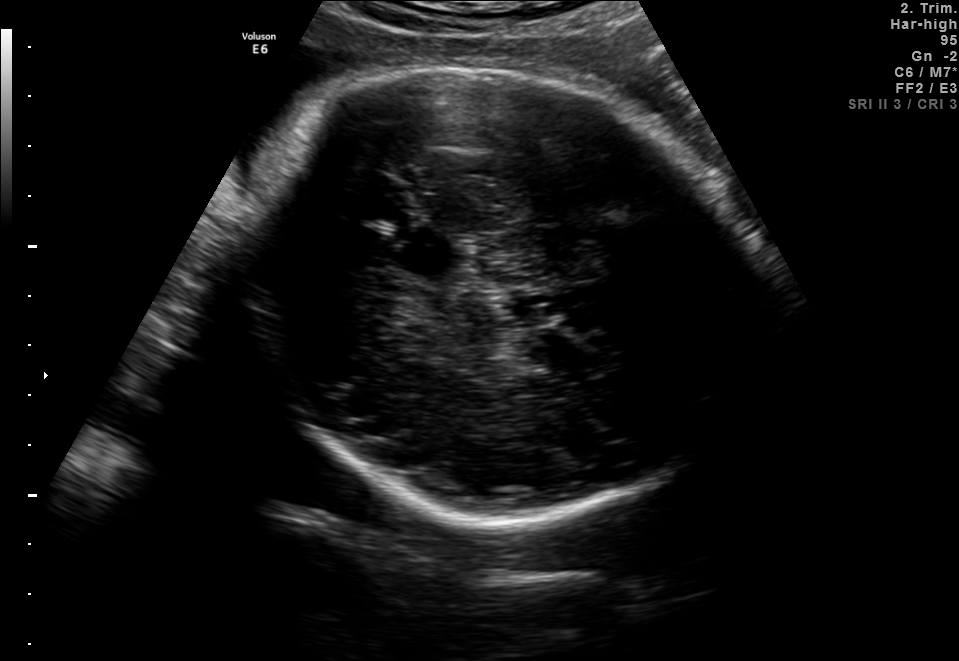
Fetal brain, trans-thalamic plane. Locate the fetal head and, if visible, the cavum septum pellucidum (CSP) and lateral ventricle (LV). Give bounding boxes as [x1,y1,x2,y2].

Head: [227,65,764,522]